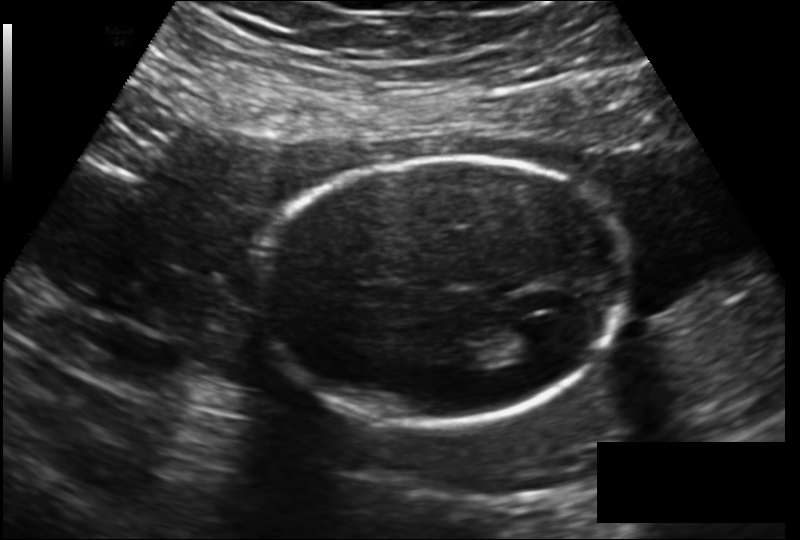
Fetal head ultrasound. Image width: 137.8 mm. Locate the fetal head and, if visible, the cavum septum pellucidum (CSP) and lateral ventricle (LV). Give bounding boxes as [x1,y1,x2,y2].

Head: [262,154,628,425]
Lateral ventricle: [501,323,552,360]